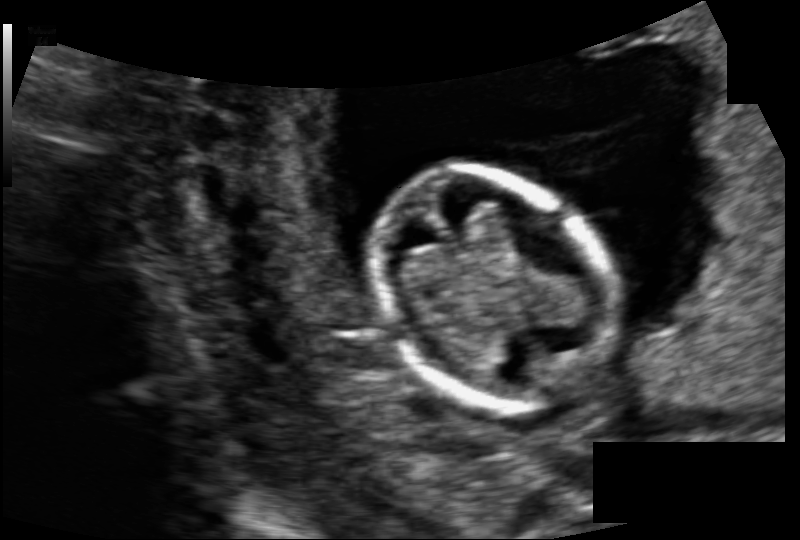
Fetal head ultrasound. Image width: 83.3 mm. Give [x1,y1,x2,y2] bounding boxes for each visible structure among: fetal head, CSP, LV.

Head: [373,167,607,410]